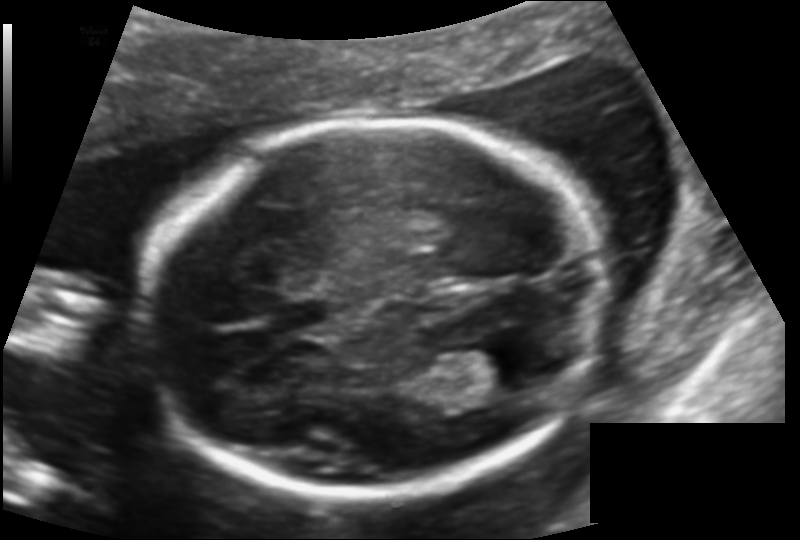
What is the fetal head circumference? Image width is 105.2 mm.

177.1 mm